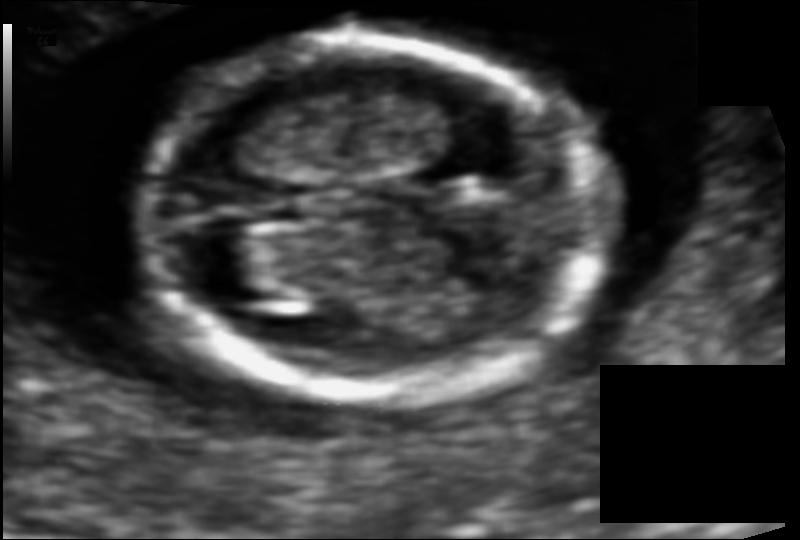
Fetal head ultrasound. Image width: 59.6 mm. Where is the fetal head?

Head bounding box: [139,43,604,397]